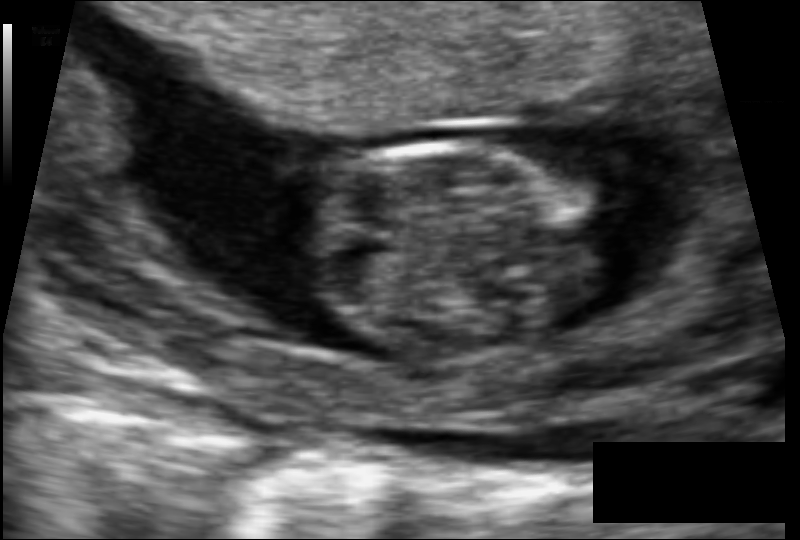
Fetal head ultrasound. Image width: 61.8 mm. Locate the fetal head.

Head: [304,141,603,356]